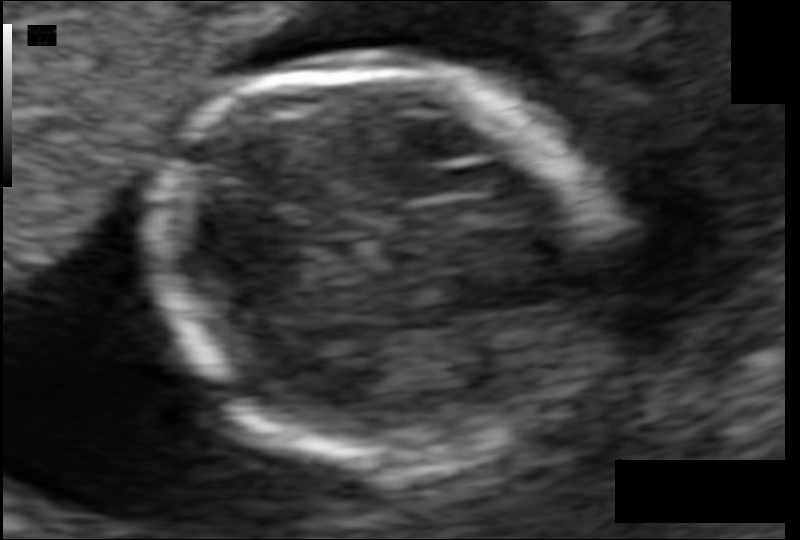
Estimate the fetal head circumference from this 2D ultrasound. Image width: 58.1 mm.

Head circumference: 100.8 mm.